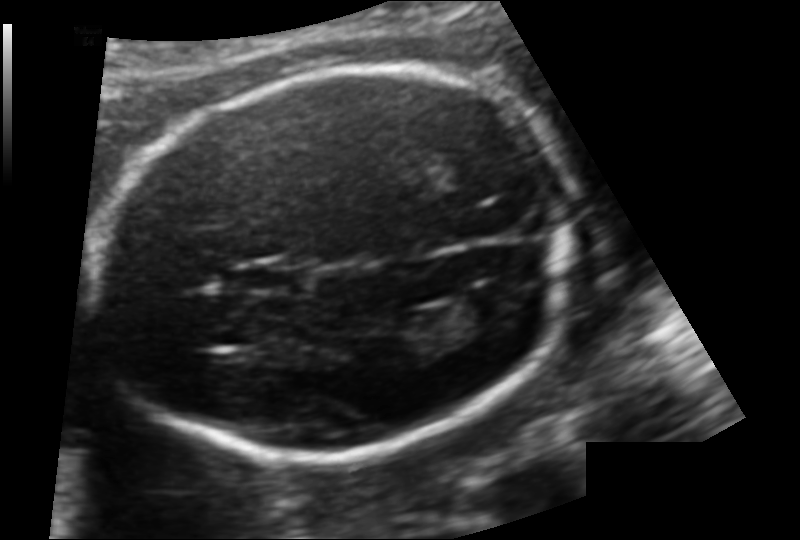
In this fetal head ultrasound, give the bounding box of the fetal head. Image width: 98.8 mm.

[95,69,570,466]